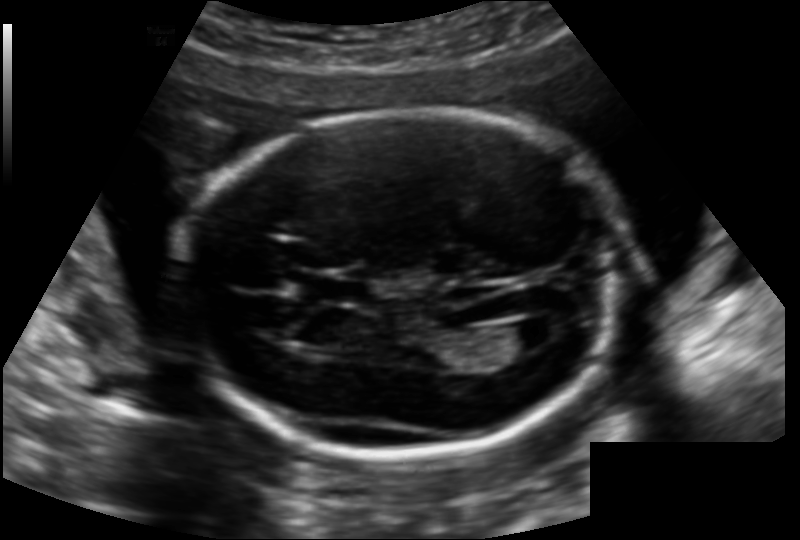
In this fetal head ultrasound, give the bounding box of the fetal head. Image width: 113.4 mm.

[184,109,618,453]